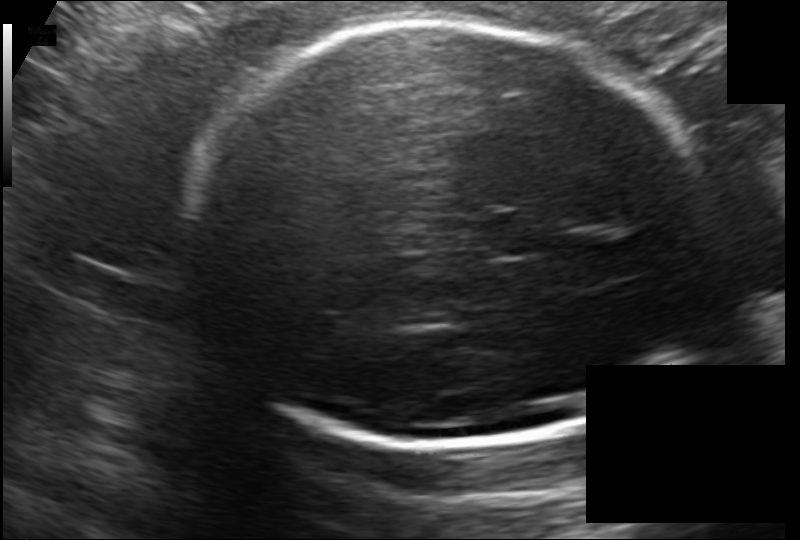
Fetal head ultrasound. Image width: 137.9 mm. Locate the fetal head.

Head: [189,21,705,445]